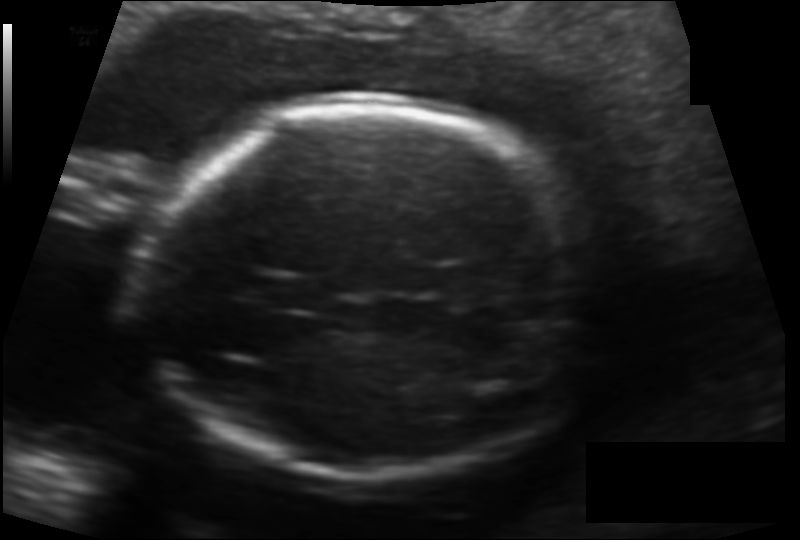
From this fetal ultrasound, estimate the head circumference (image width 105.8 mm).

Head circumference: 174.8 mm.